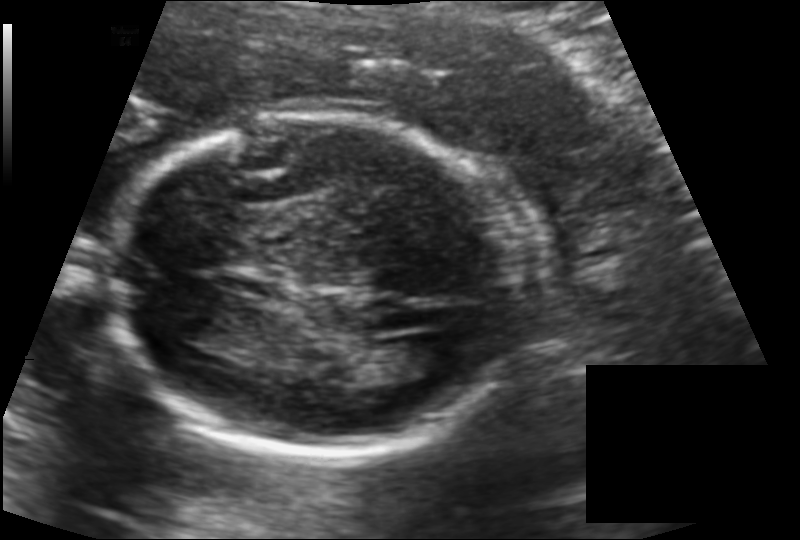
In this fetal head ultrasound, give bounding boxes for the head outline, cavum septum pellucidum (CSP), and lateral ventricle (LV), where visible. Image width: 113.5 mm.

Head: [111,115,522,459]